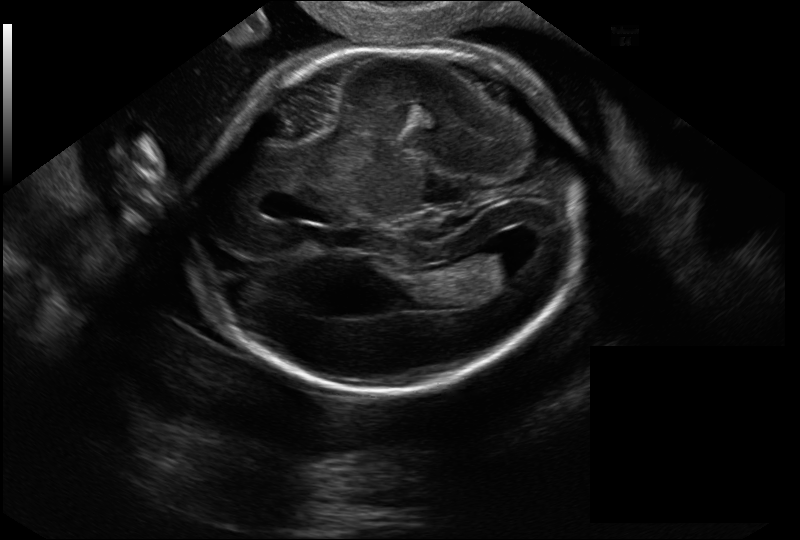
Estimate the fetal head circumference from this 2D ultrasound.

Head circumference: 174.1 mm (image width 115.6 mm).